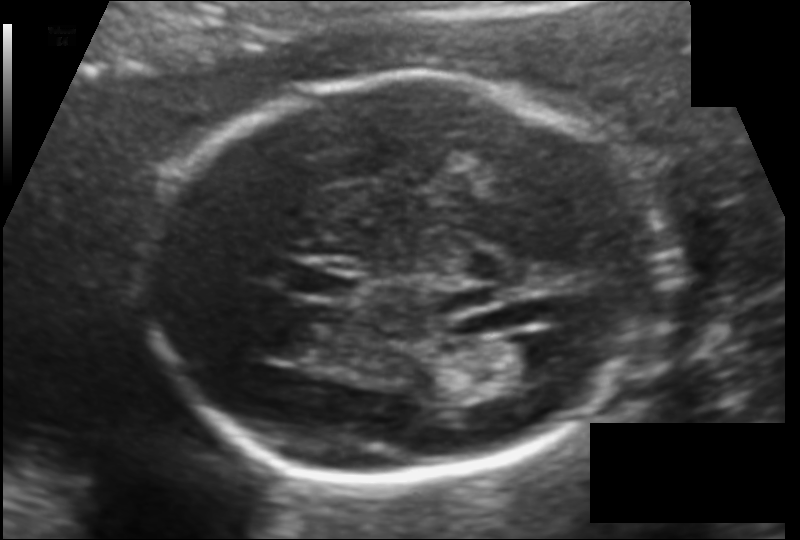
In this fetal head ultrasound, give the bounding box of the cavum septum pellucidum. Image width: 95.9 mm.

[286,263,360,306]